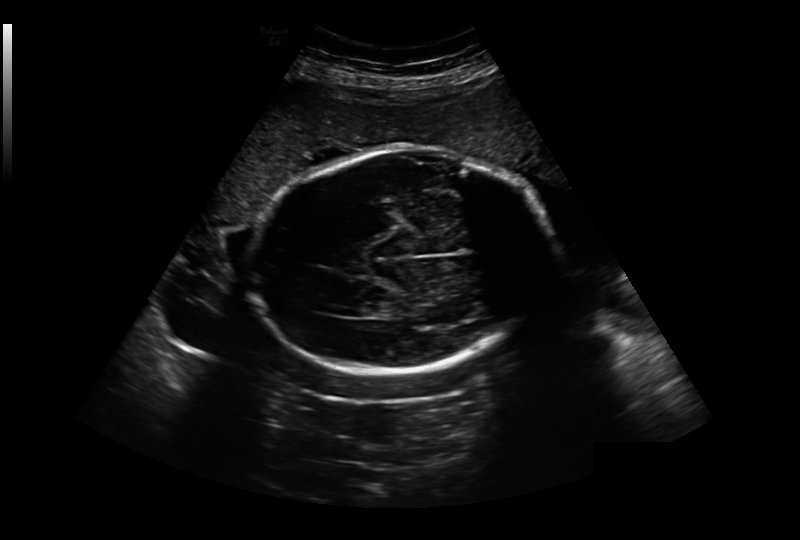
In this fetal head ultrasound, give the bounding box of the fetal head. Image width: 278.8 mm.

[249,147,556,372]